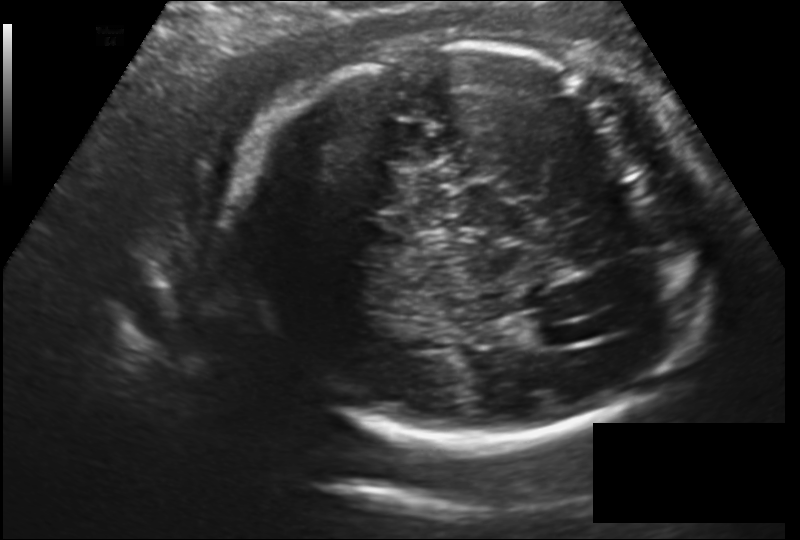
Fetal head ultrasound. Image width: 142.0 mm. Locate the lateral ventricle.

Lateral ventricle: [528,321,577,350]